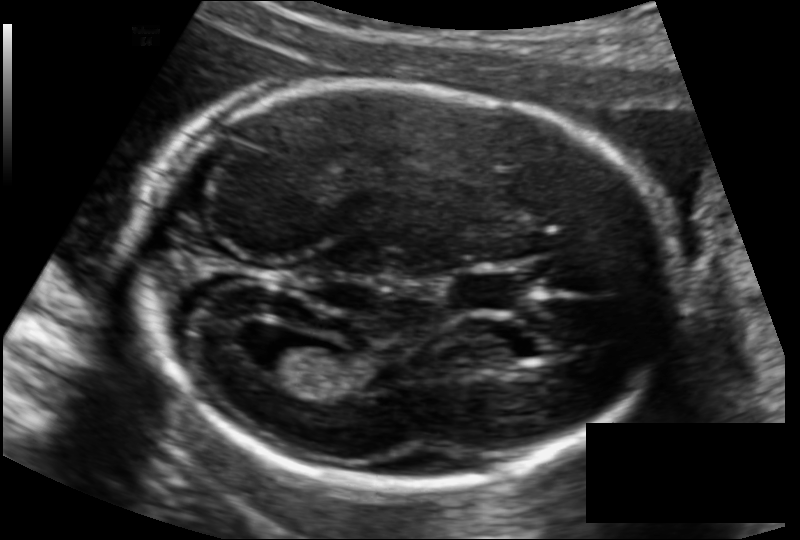
Fetal head ultrasound. Image width: 97.7 mm. Where is the cavum septum pellucidum?

CSP bounding box: [453,273,520,311]